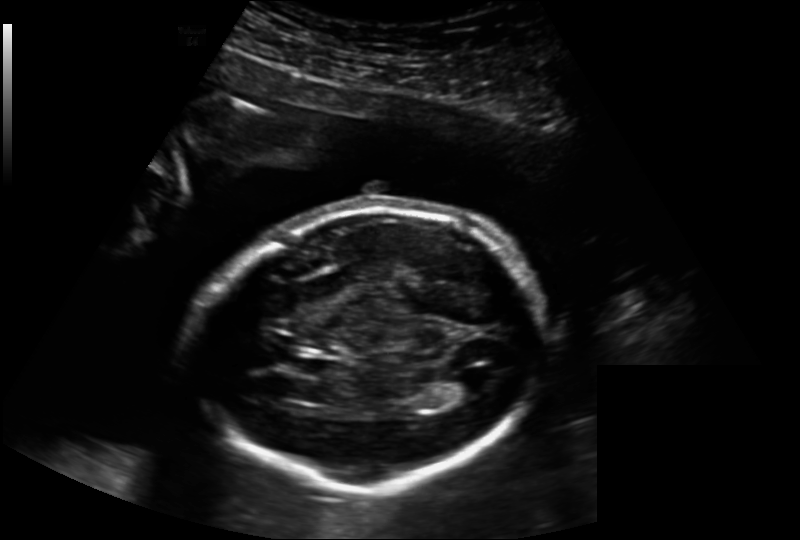
What is the fetal head circumference? Image width is 161.7 mm.

204.3 mm